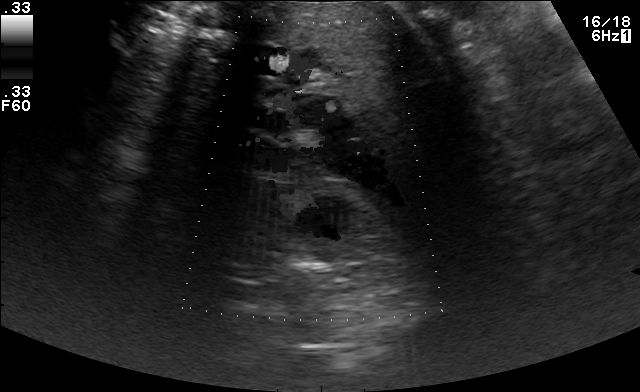
Which standard ultrasound plane is shown: fetal abdomen, fetal brain, fetal femur, fetal thorax, maternal cervix, or other? If it's fetal brain and one of the three standard brain planes (trans-thalamic, trans-cerebellum, trans-ventricular), name which.

Other